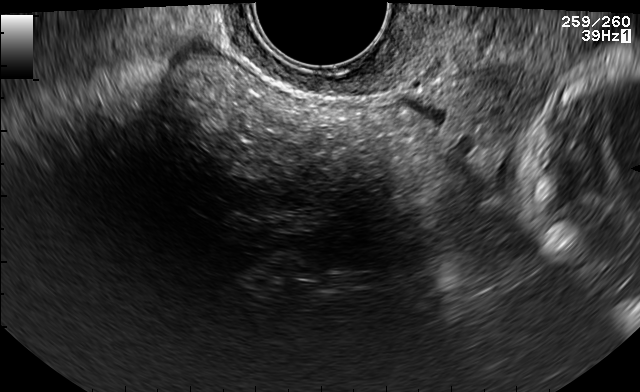
This is a 2D ultrasound frame. Does it show fetal abdomen, fetal brain, fetal femur, fetal thorax, maternal cervix, or other? If it's fetal brain and one of the three standard brain planes (trans-thalamic, trans-cerebellum, trans-ventricular), name which.

Maternal cervix